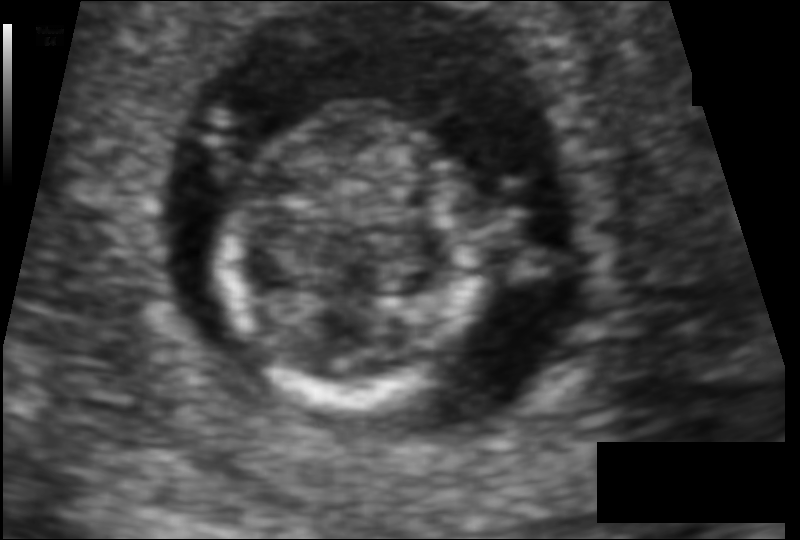
In this fetal head ultrasound, give bounding boxes for the head outline, cavum septum pellucidum (CSP), and lateral ventricle (LV), where visible. Image width: 63.9 mm.

Head: [220,98,490,419]